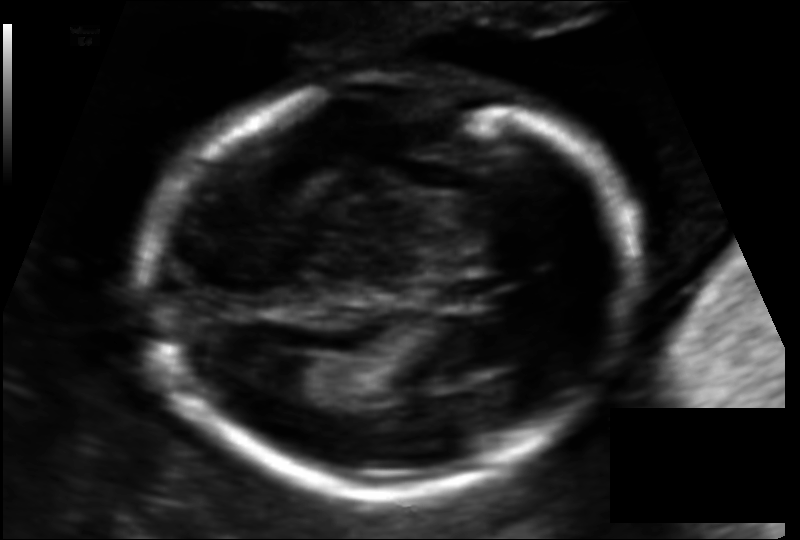
Fetal head ultrasound. Image width: 92.3 mm. Where is the fetal head?

Head bounding box: [143,76,635,490]